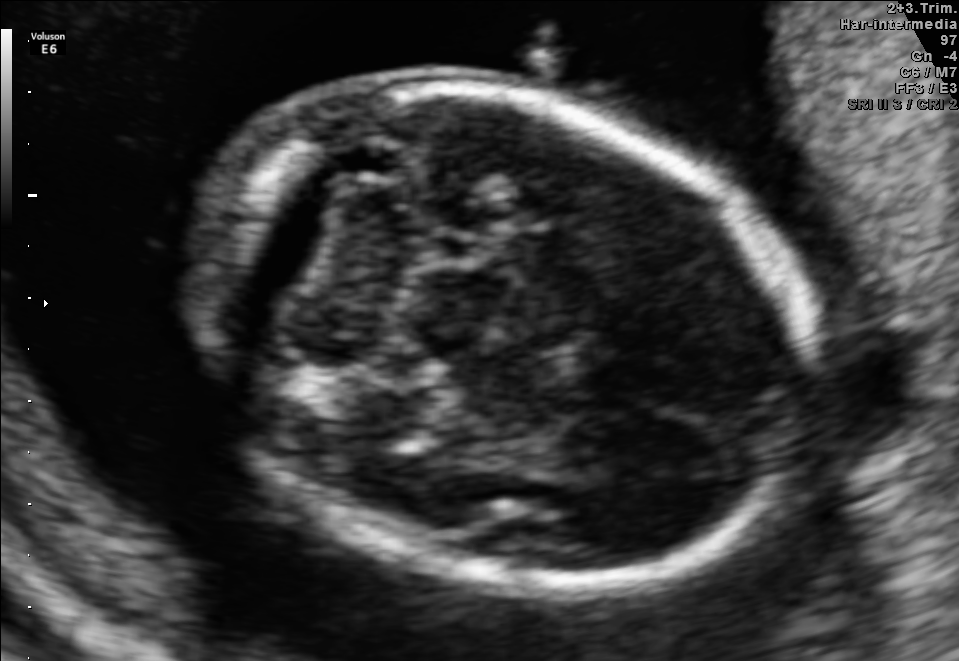
Fetal brain, trans-cerebellum plane. Give [x1,y1,x2,y2] bounding boxes for each visible structure among: fetal head, CSP, LV.

Head: [195,82,804,597]